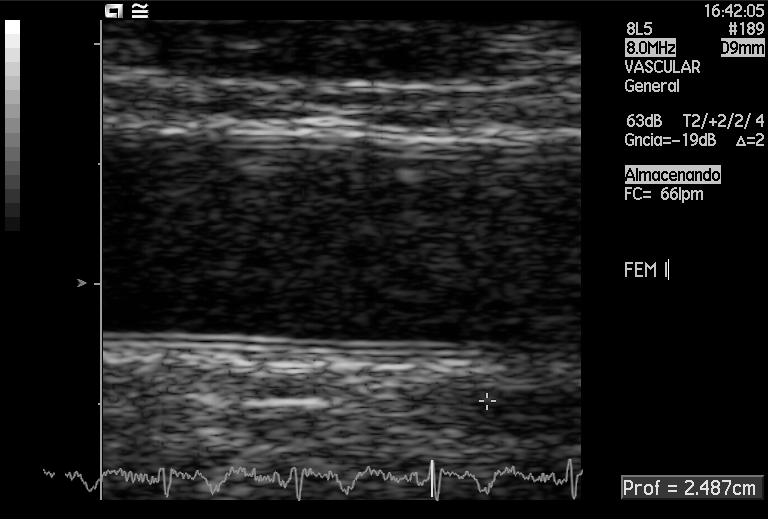
Classify this ultrasound image as one of these — fetal abdomen, fetal brain, fetal femur, fetal thorax, maternal cervix, or other. If it's fetal brain and one of the three standard brain planes (trans-thalamic, trans-cerebellum, trans-ventricular), name which.

Other